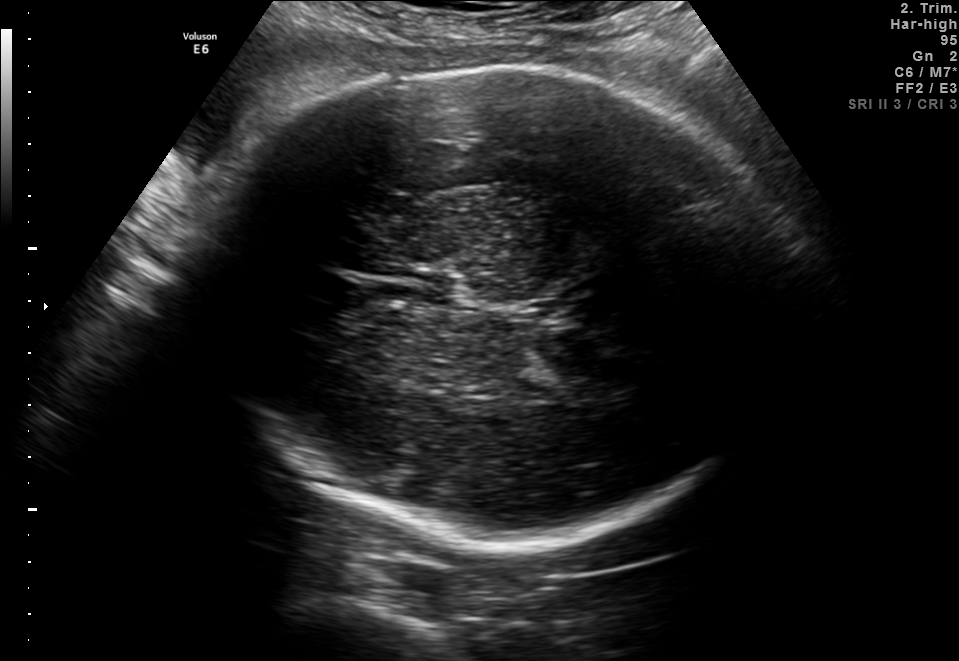
In this fetal brain, trans-thalamic plane, give the bounding box of the fetal head.

[203,67,800,548]